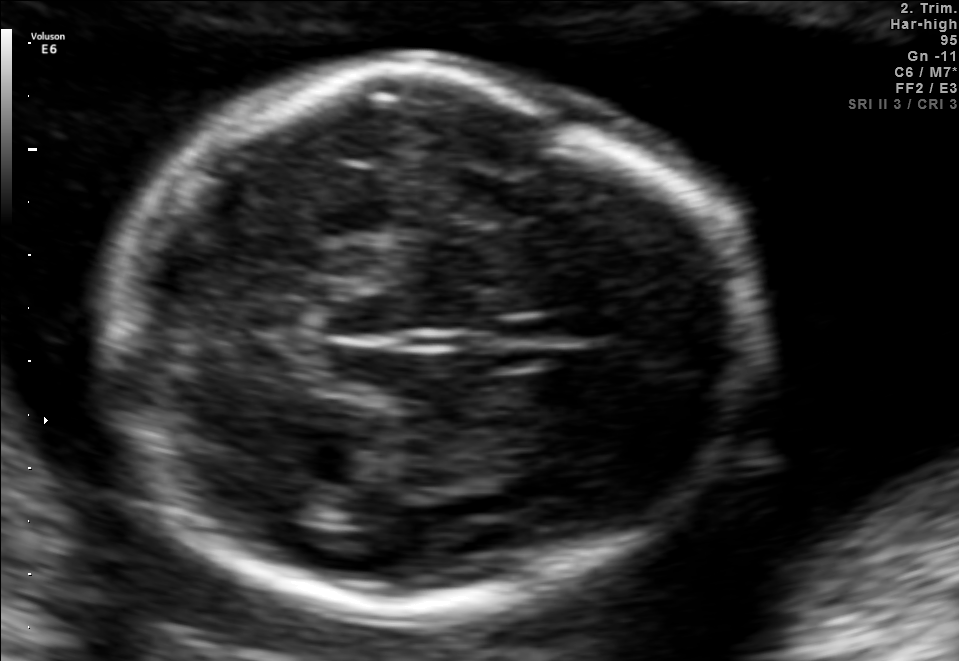
Fetal brain, trans-thalamic plane. Locate the lateral ventricle.

Lateral ventricle: [281,480,352,527]